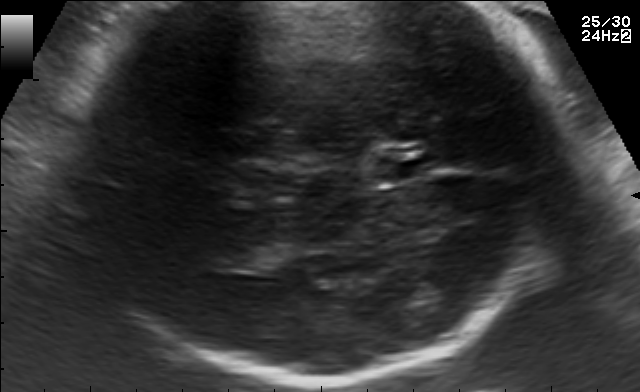
Fetal brain, trans-thalamic plane. Locate the cavum septum pellucidum.

CSP: [372,149,436,188]